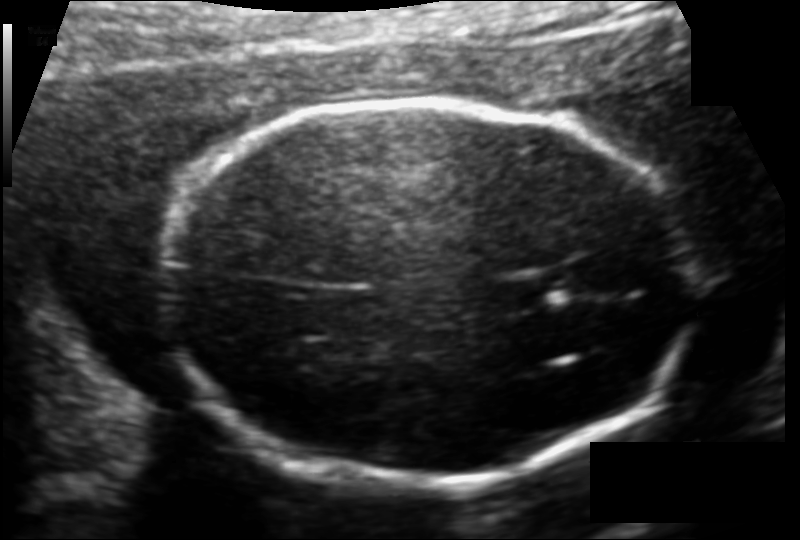
Fetal head ultrasound. Image width: 95.0 mm. Where is the fetal head?

Head bounding box: [166,101,694,488]